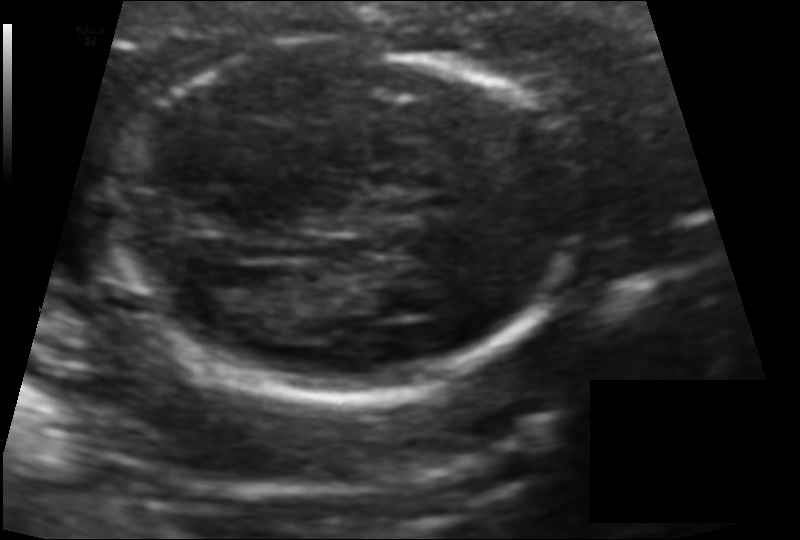
Fetal head ultrasound. Image width: 81.1 mm. Locate the fetal head.

Head: [117,42,571,397]